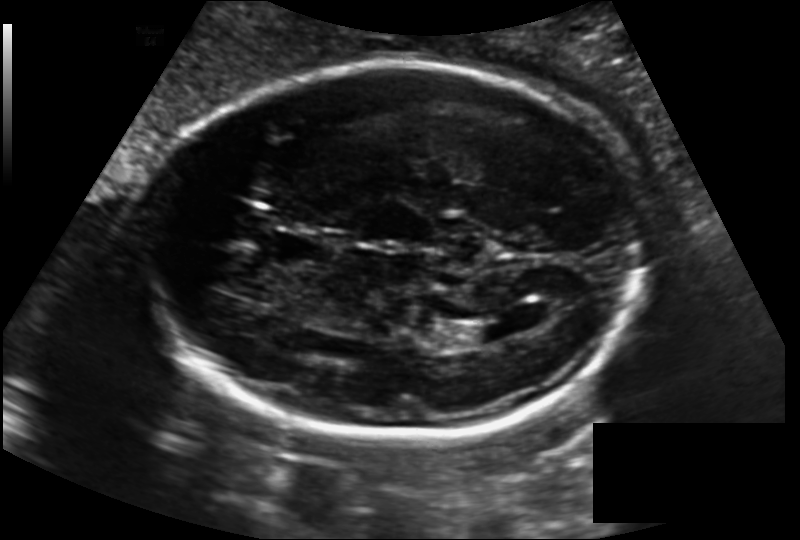
Fetal head ultrasound. Image width: 130.6 mm. Where is the fetal head?

Head bounding box: [144,63,641,443]